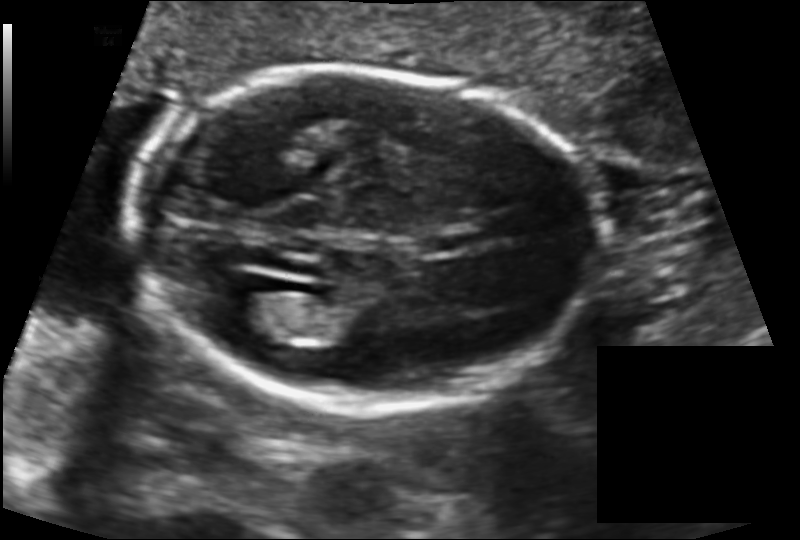
Fetal head ultrasound. Image width: 105.0 mm. Where is the cavum septum pellucidum?

CSP bounding box: [417,229,474,258]